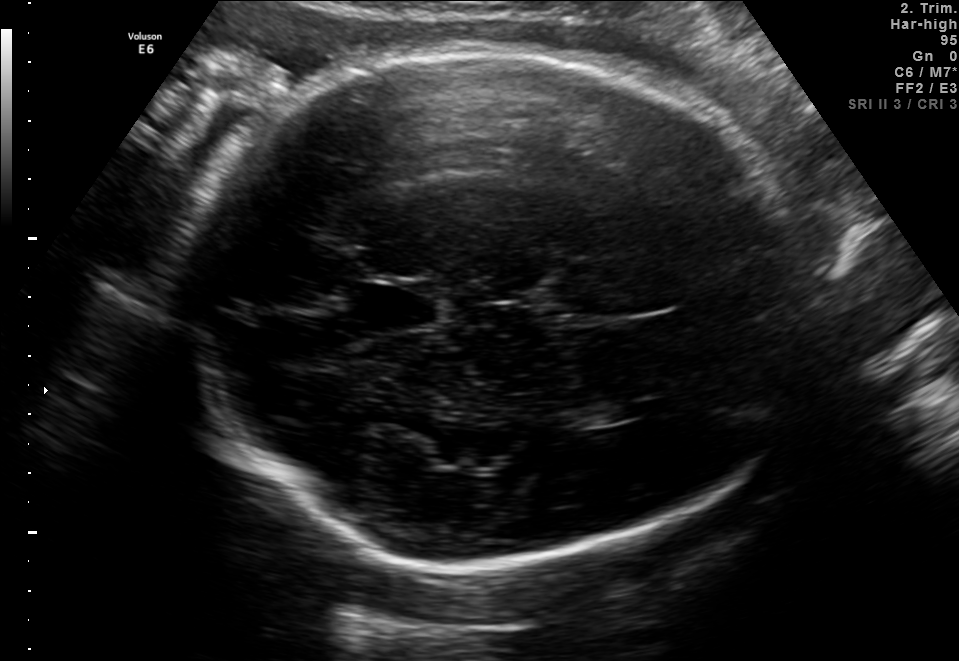
In this fetal brain, trans-thalamic plane, give bounding boxes for the head outline, cavum septum pellucidum (CSP), and lateral ventricle (LV), where visible.

Head: [176,47,811,562]
CSP: [359,289,437,326]
Lateral ventricle: [576,397,642,430]